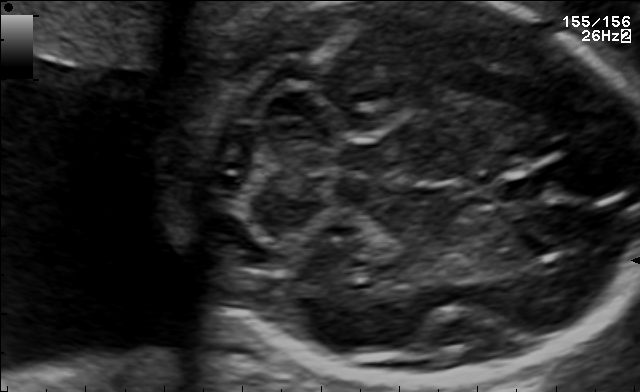
Fetal brain, trans-cerebellum plane. Locate the fetal head and, if visible, the cavum septum pellucidum (CSP) and lateral ventricle (LV). Give bounding boxes as [x1,y1,x2,y2].

Head: [180,2,639,381]
CSP: [495,171,549,206]